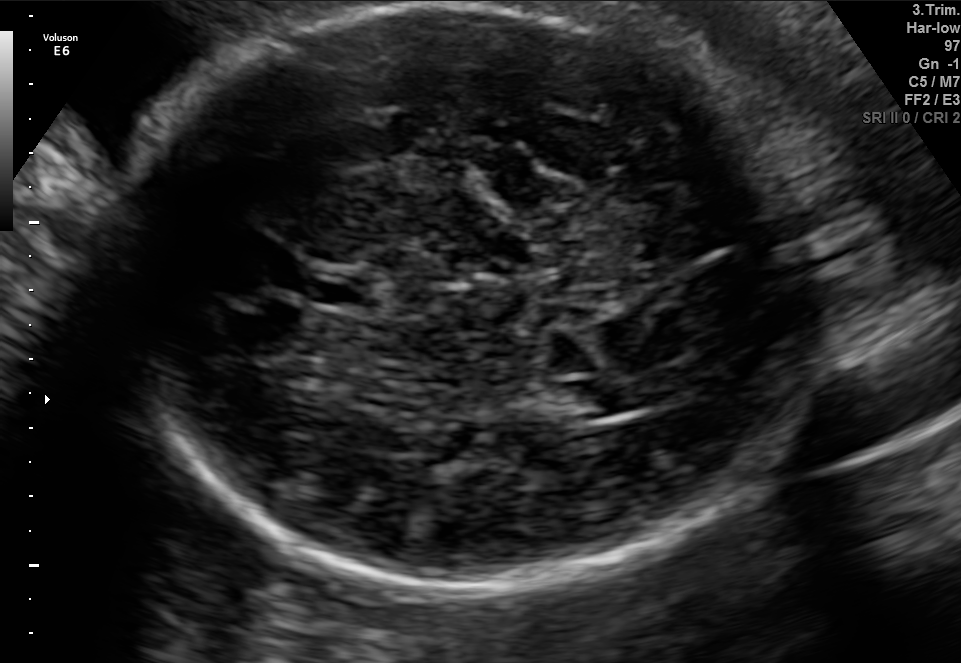
Fetal brain, trans-ventricular plane. Where is the fetal head?

Head bounding box: [84,4,845,601]